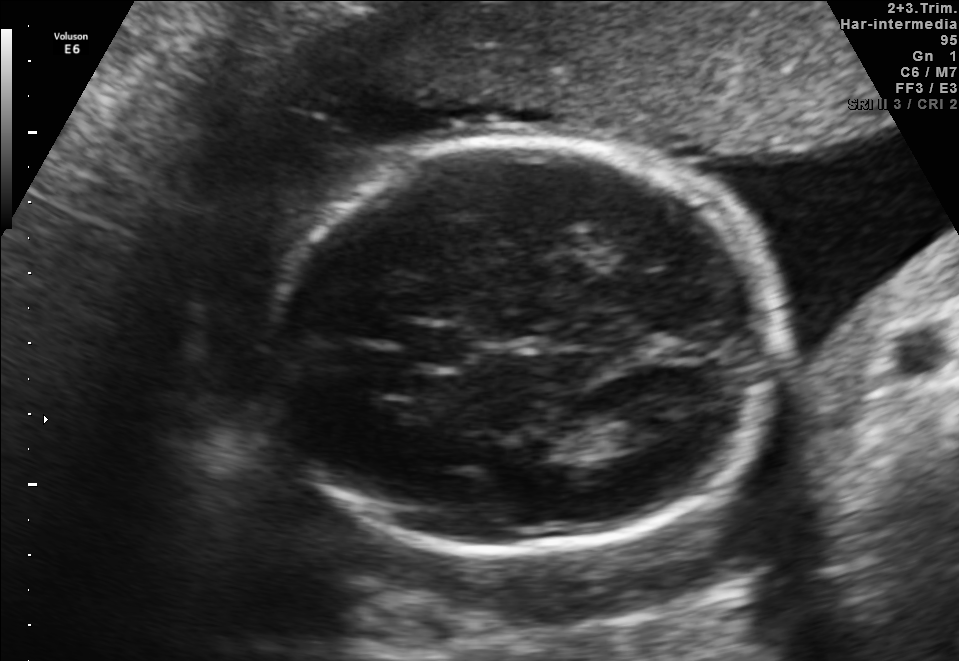
In this fetal brain, trans-thalamic plane, give the bounding box of the fetal head.

[260,141,783,552]